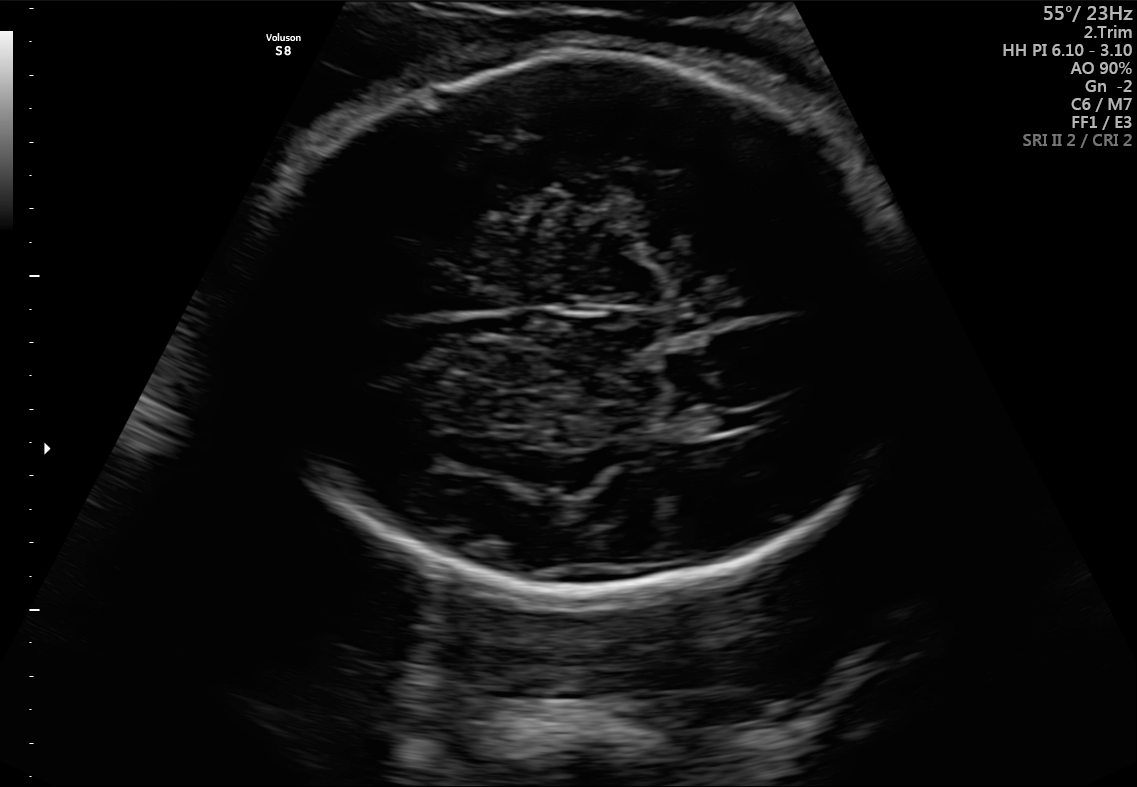
Fetal brain, trans-ventricular plane. Give [x1,y1,x2,y2] bounding boxes for each visible structure among: fetal head, CSP, LV.

Head: [251,48,916,599]